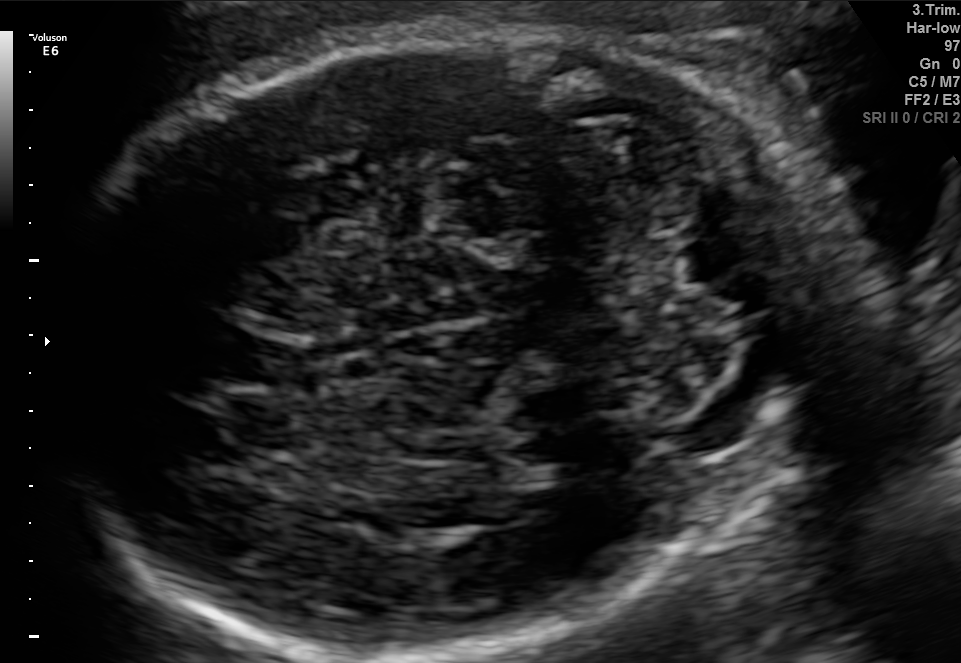
Which standard ultrasound plane is shown: fetal abdomen, fetal brain, fetal femur, fetal thorax, maternal cervix, or other? If it's fetal brain and one of the three standard brain planes (trans-thalamic, trans-cerebellum, trans-ventricular), name which.

Fetal brain (trans-cerebellum plane)